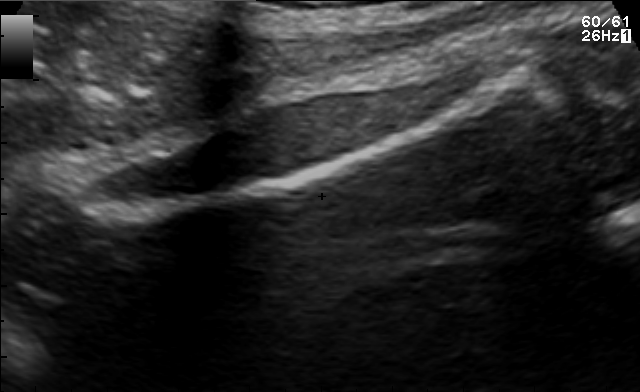
Which standard ultrasound plane is shown: fetal abdomen, fetal brain, fetal femur, fetal thorax, maternal cervix, or other? If it's fetal brain and one of the three standard brain planes (trans-thalamic, trans-cerebellum, trans-ventricular), name which.

Fetal femur